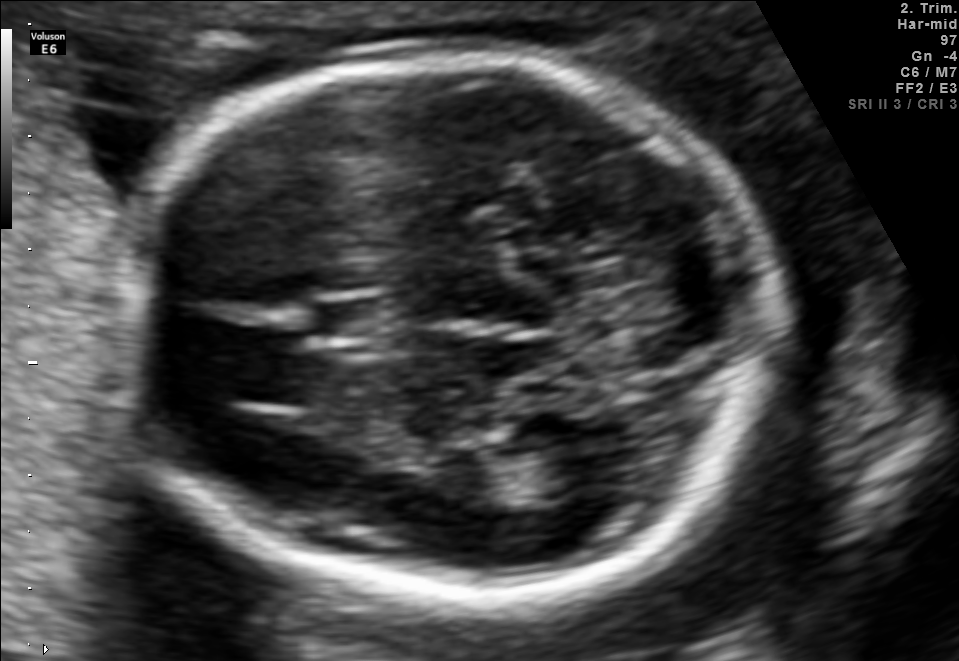
In this fetal brain, trans-thalamic plane, give bounding boxes for the head outline, cavum septum pellucidum (CSP), and lateral ventricle (LV), where visible.

Head: [110,53,779,586]
CSP: [311,297,400,341]
Lateral ventricle: [480,433,609,511]